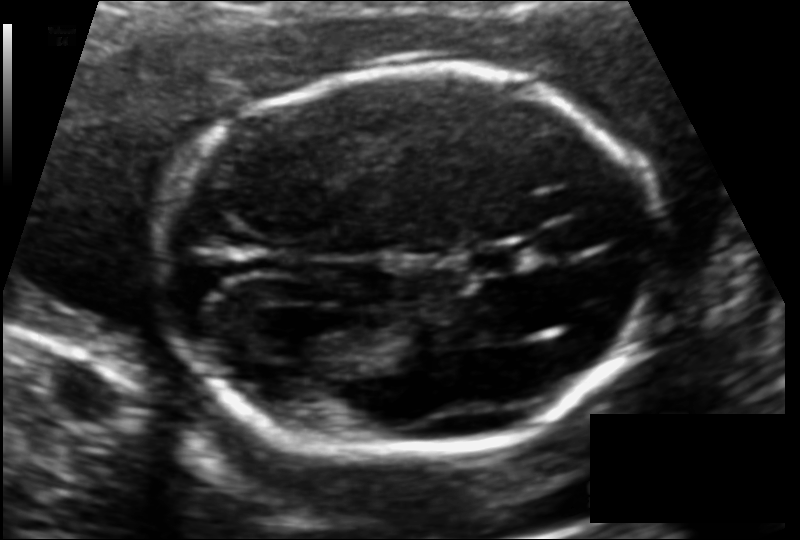
Fetal head ultrasound. Image width: 93.1 mm. Locate the fetal head.

Head: [159,72,661,453]